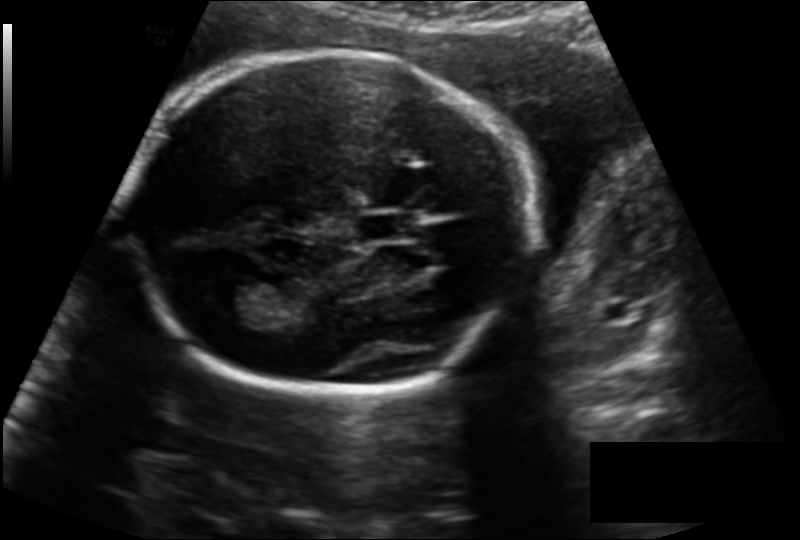
Estimate the fetal head circumference from this 2D ultrasound. Image width: 122.1 mm.

Head circumference: 185.1 mm.